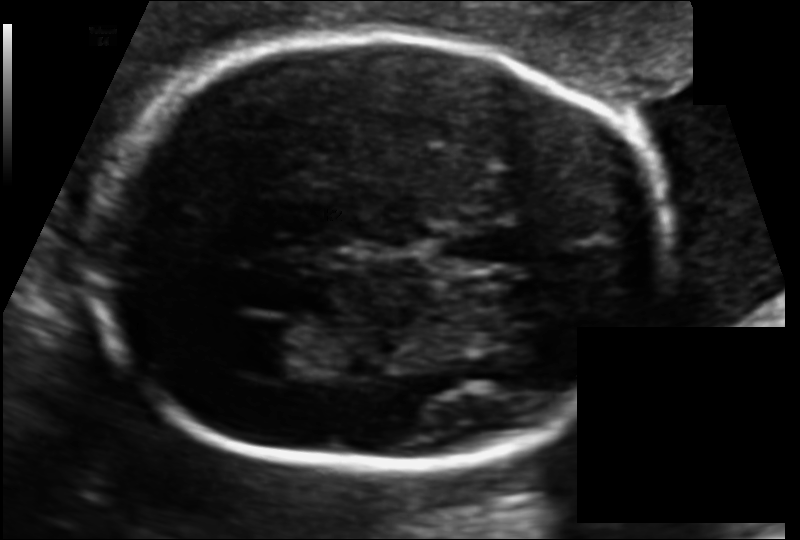
What is the fetal head circumference? Image width is 89.0 mm.

182.6 mm